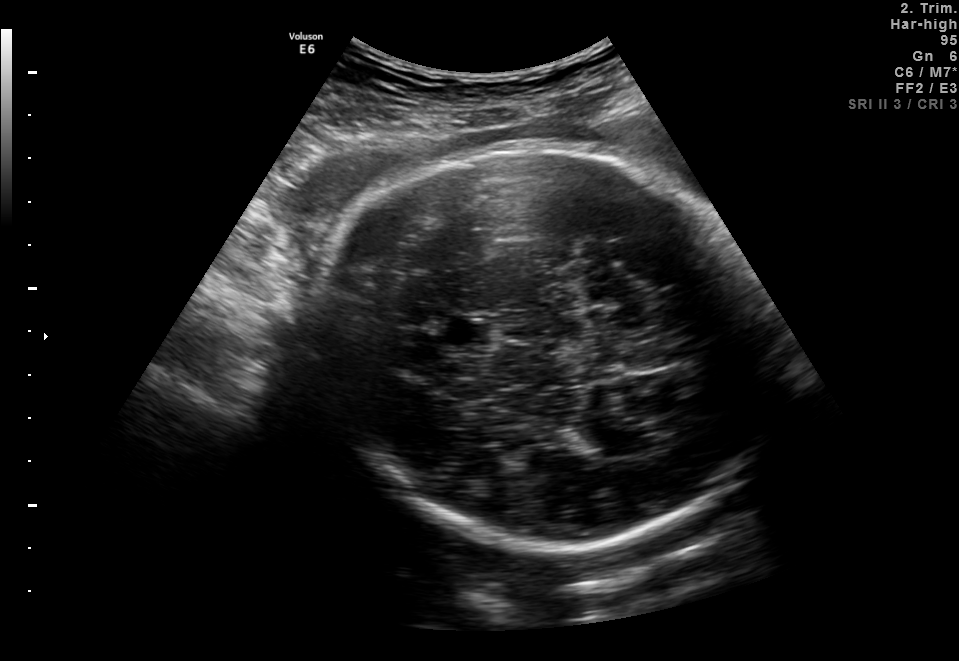
In this fetal brain, trans-thalamic plane, give the bounding box of the cavum septum pellucidum.

[444,318,492,347]